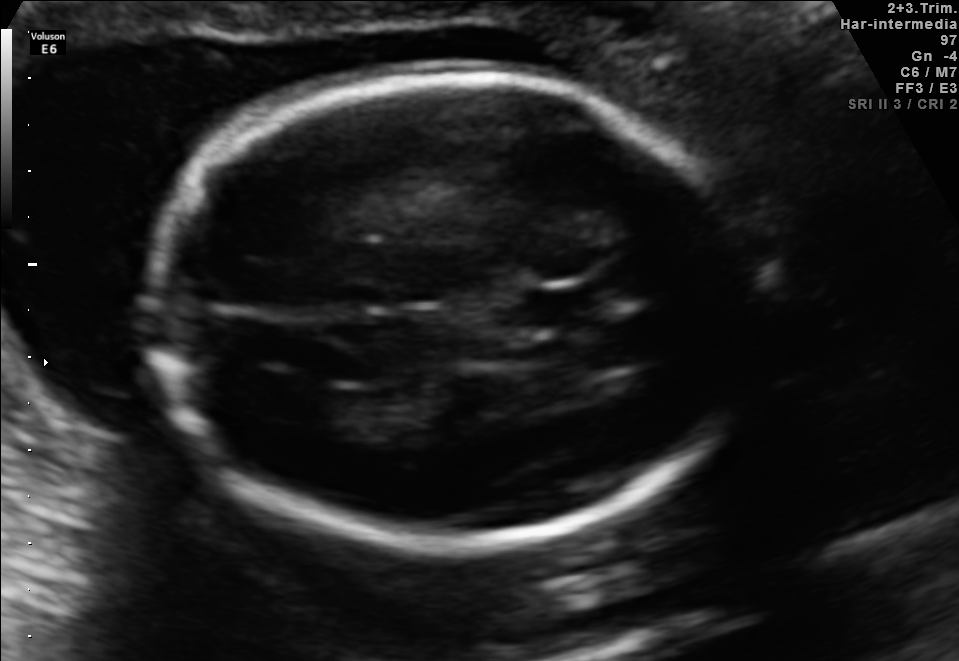
Fetal brain, trans-ventricular plane. Locate the cavum septum pellucidum.

CSP: [517,291,601,329]